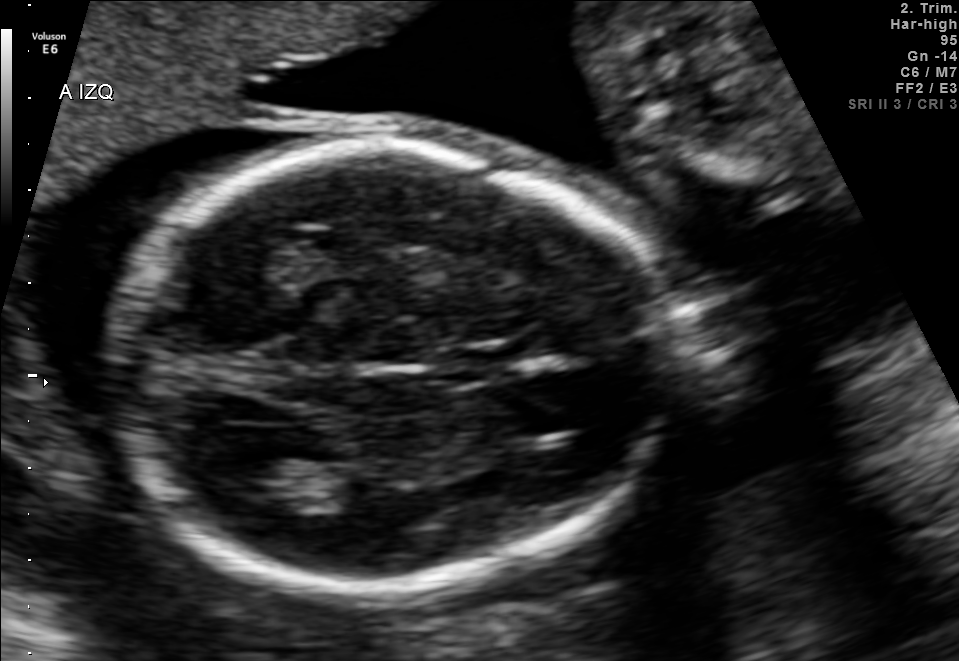
Fetal brain, trans-thalamic plane. Where is the fetal head?

Head bounding box: [108,143,677,588]